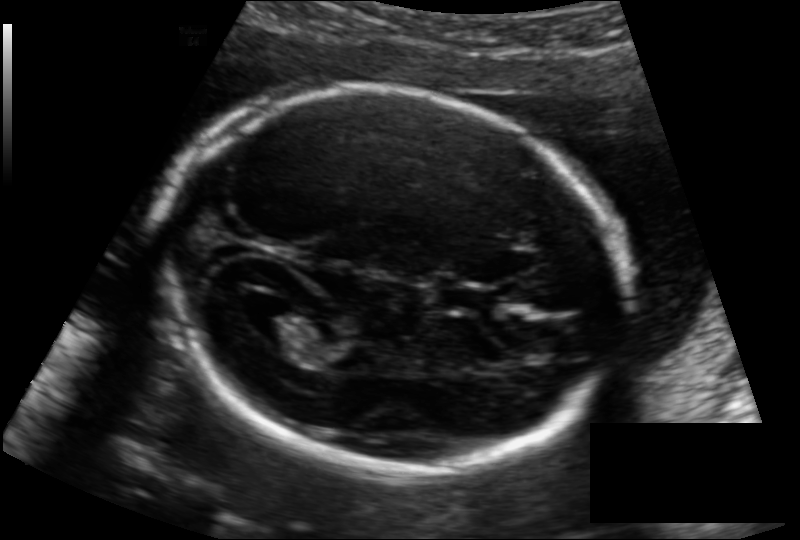
Fetal head ultrasound. Image width: 106.5 mm. Where is the fetal head?

Head bounding box: [162,89,625,472]